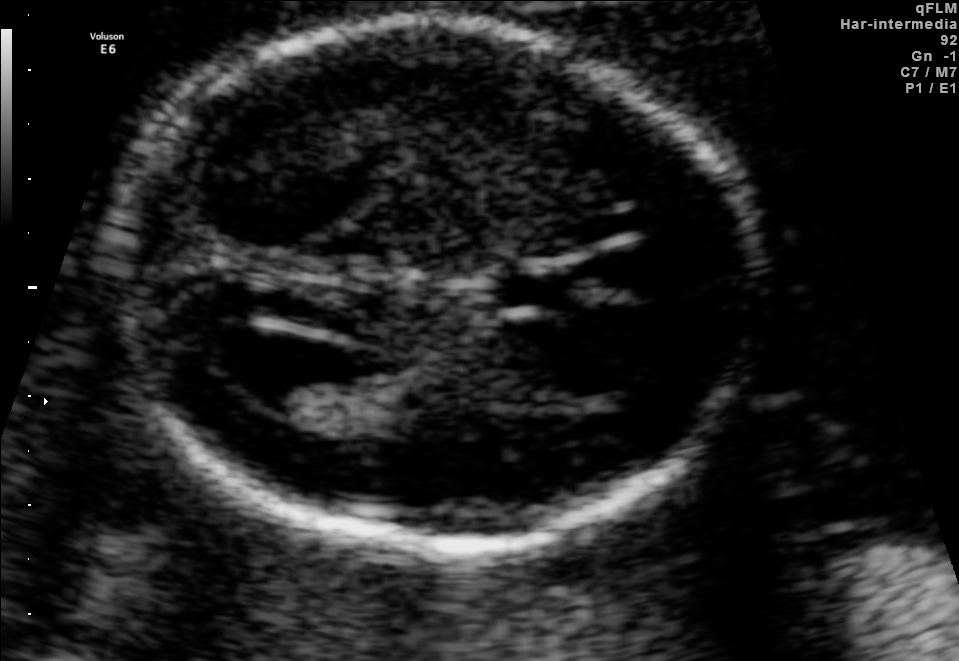
Fetal brain, trans-ventricular plane. Locate the fetal head.

Head: [91,9,778,566]